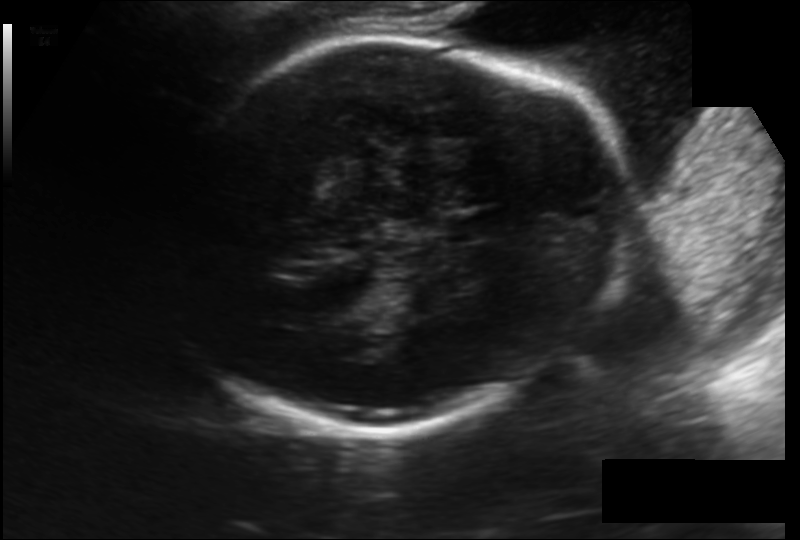
Fetal head ultrasound. Image width: 139.5 mm. Locate the fetal head.

Head: [162,34,631,429]